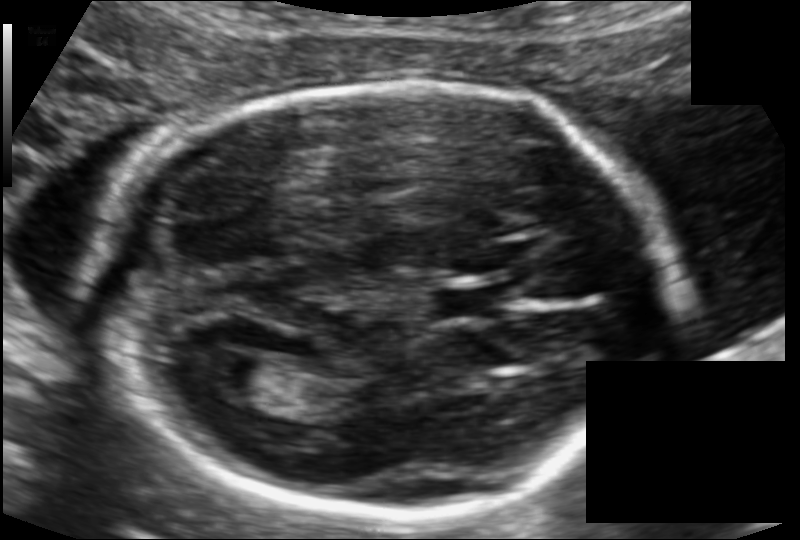
Fetal head ultrasound. Image width: 87.3 mm. Where is the fetal head?

Head bounding box: [96,83,669,522]